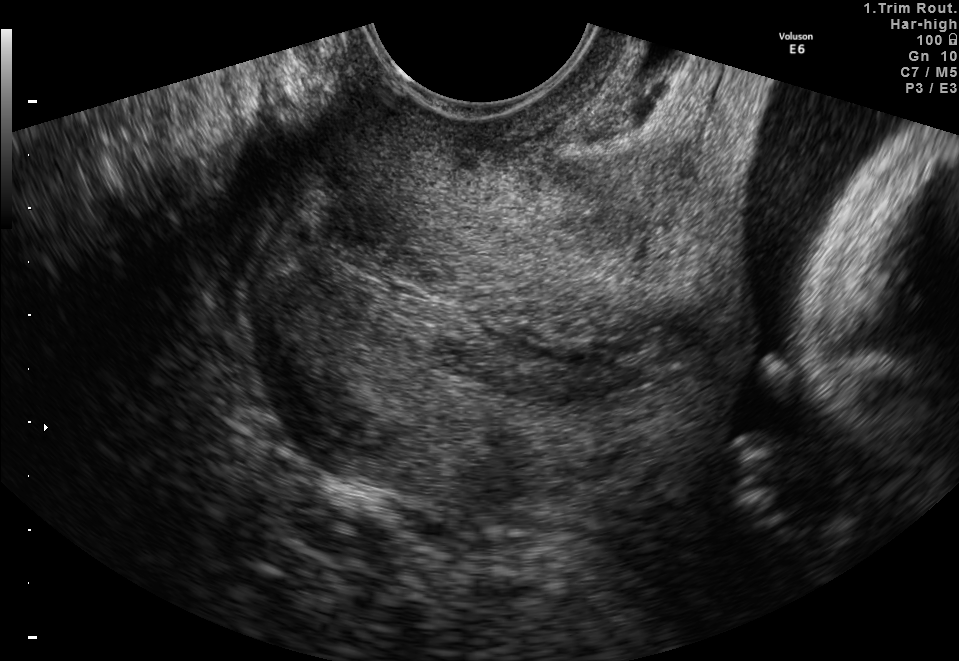
Which standard ultrasound plane is shown: fetal abdomen, fetal brain, fetal femur, fetal thorax, maternal cervix, or other? If it's fetal brain and one of the three standard brain planes (trans-thalamic, trans-cerebellum, trans-ventricular), name which.

Maternal cervix